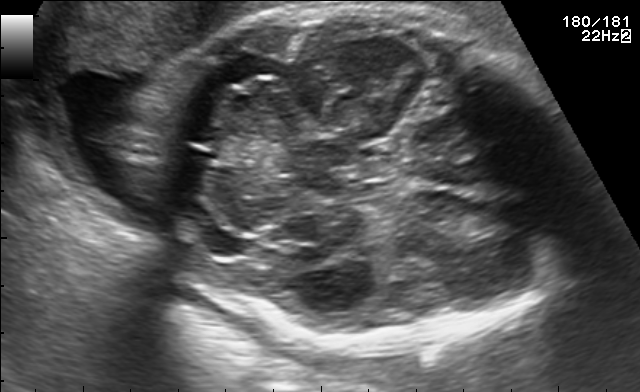
This is a 2D ultrasound frame. Does it show fetal abdomen, fetal brain, fetal femur, fetal thorax, maternal cervix, or other? If it's fetal brain and one of the three standard brain planes (trans-thalamic, trans-cerebellum, trans-ventricular), name which.

Fetal brain (trans-cerebellum plane)